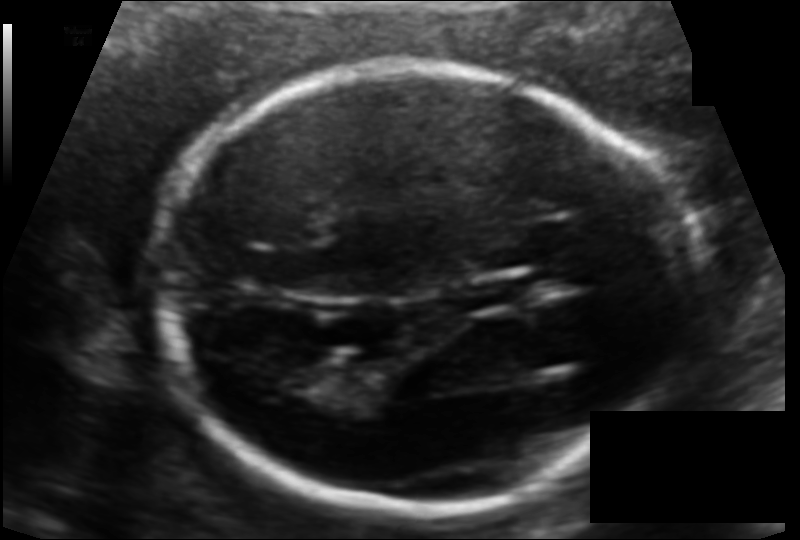
Fetal head ultrasound. Image width: 85.9 mm. Give [x1,y1,x2,y2] bounding boxes for each visible structure among: fetal head, CSP, LV.

Head: [159,60,686,508]
CSP: [462,275,533,315]